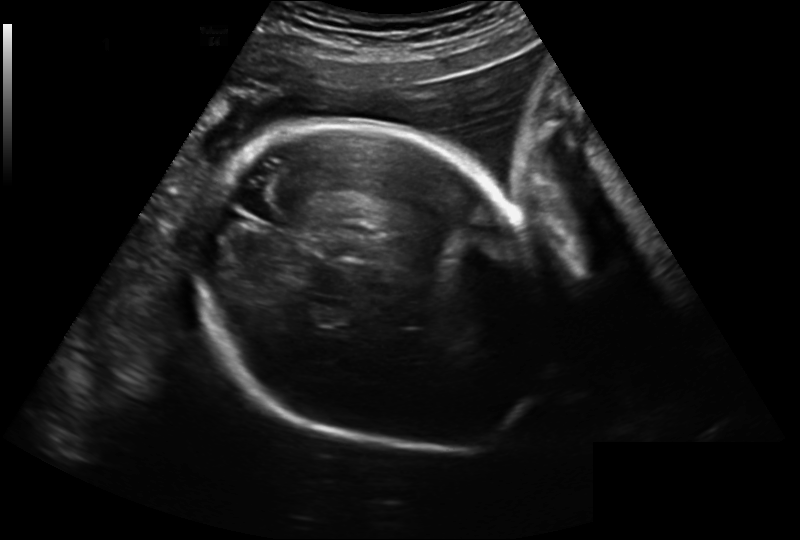
What is the fetal head circumference? Image width is 192.8 mm.

260.9 mm